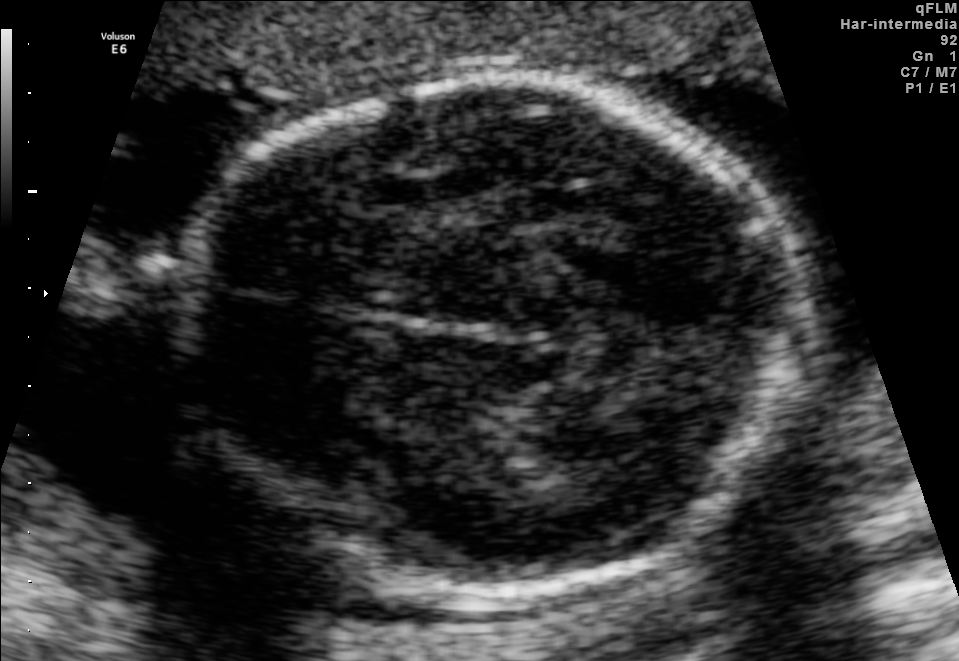
Fetal brain, trans-thalamic plane. Locate the fetal head and, if visible, the cavum septum pellucidum (CSP) and lateral ventricle (LV). Give bounding boxes as [x1,y1,x2,y2].

Head: [175,80,804,595]